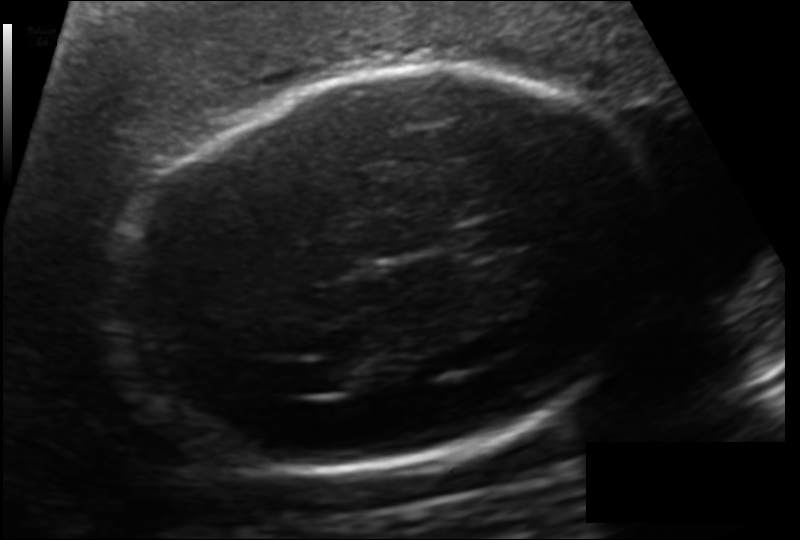
In this fetal head ultrasound, give the bounding box of the fetal head. Image width: 120.9 mm.

[110,69,657,471]